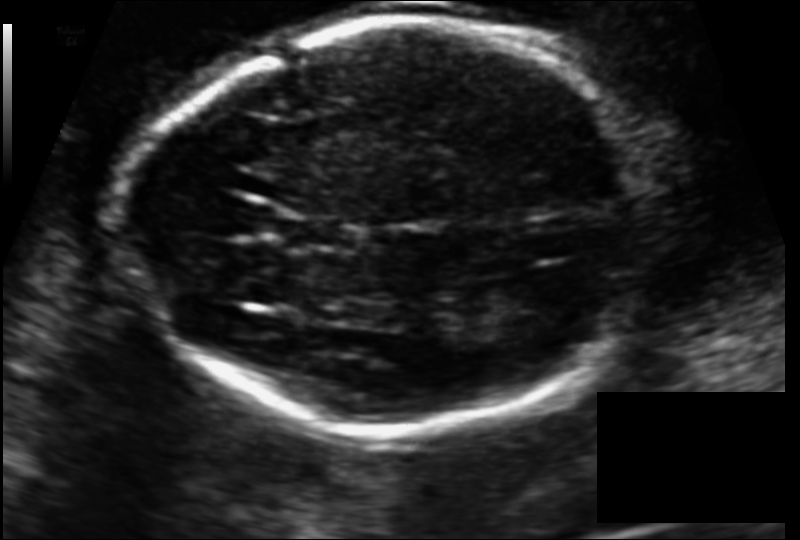
Fetal head ultrasound. Image width: 98.9 mm. Where is the cavum septum pellucidum?

CSP bounding box: [283,218,355,248]